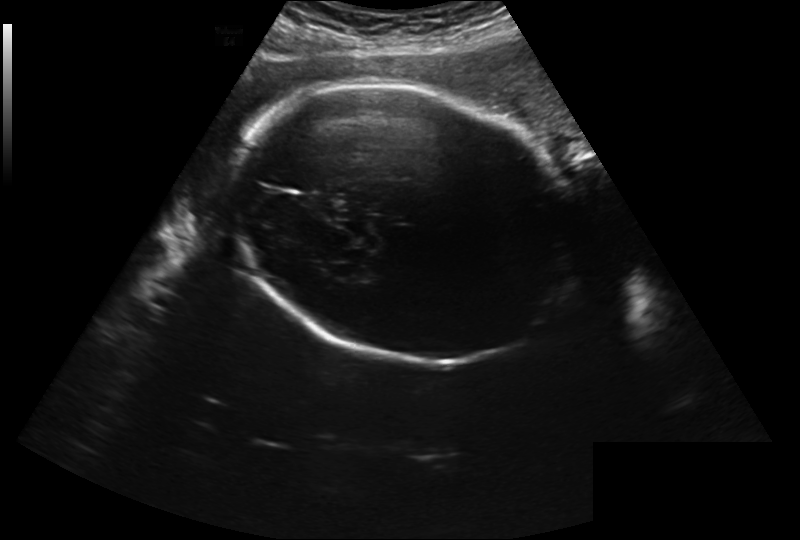
In this fetal head ultrasound, give bounding boxes for the head outline, cavum septum pellucidum (CSP), and lateral ventricle (LV), where visible. Image width: 223.8 mm.

Head: [231,84,577,361]